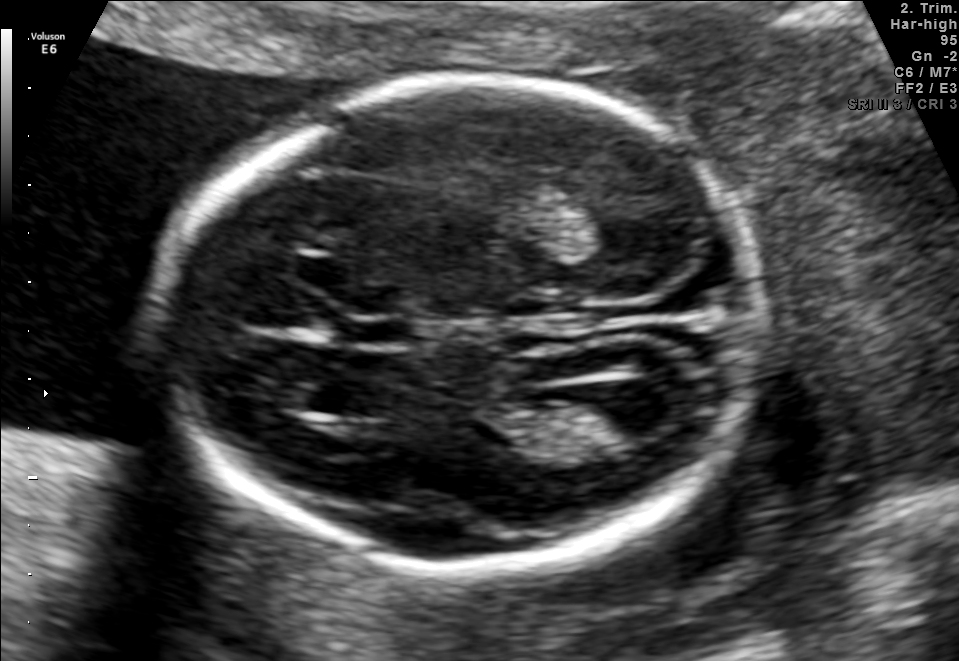
Fetal brain, trans-ventricular plane. Locate the fetal head and, if visible, the cavum septum pellucidum (CSP) and lateral ventricle (LV). Give bounding boxes as [x1,y1,x2,y2].

Head: [145,71,780,580]
CSP: [334,314,423,347]
Lateral ventricle: [578,368,686,454]